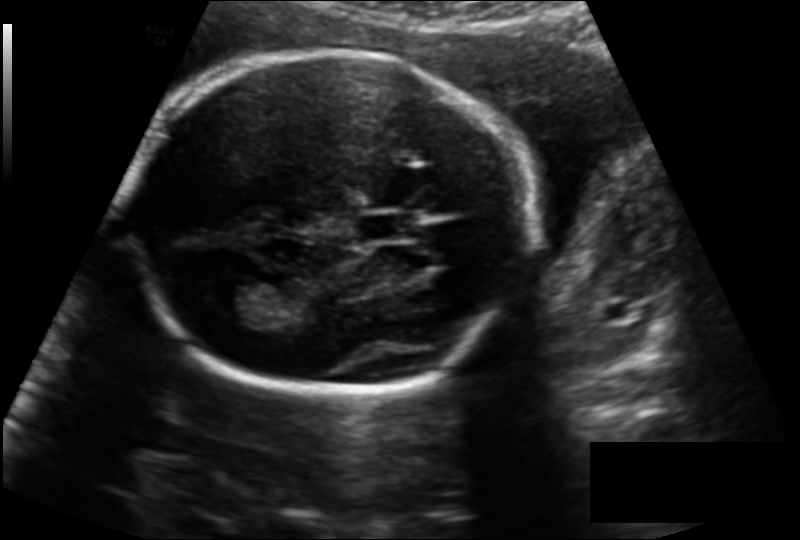
Fetal head ultrasound. Image width: 122.1 mm. Where is the cavum septum pellucidum?

CSP bounding box: [356,210,415,245]